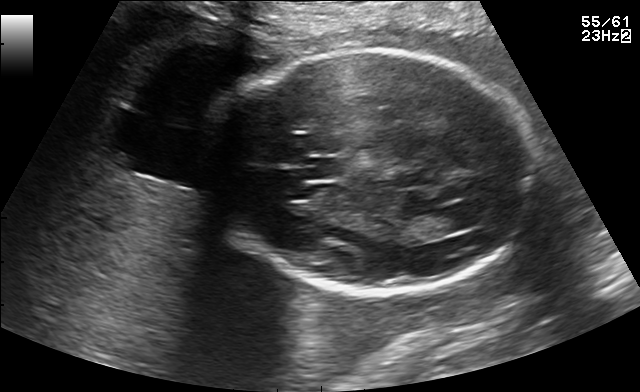
In this fetal brain, trans-thalamic plane, give the bounding box of the lateral ventricle.

[399,204,466,247]